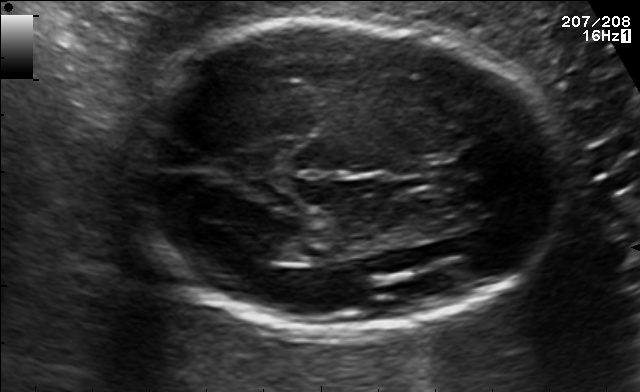
In this fetal brain, trans-thalamic plane, give the bounding box of the lateral ventricle.

[259,237,314,263]